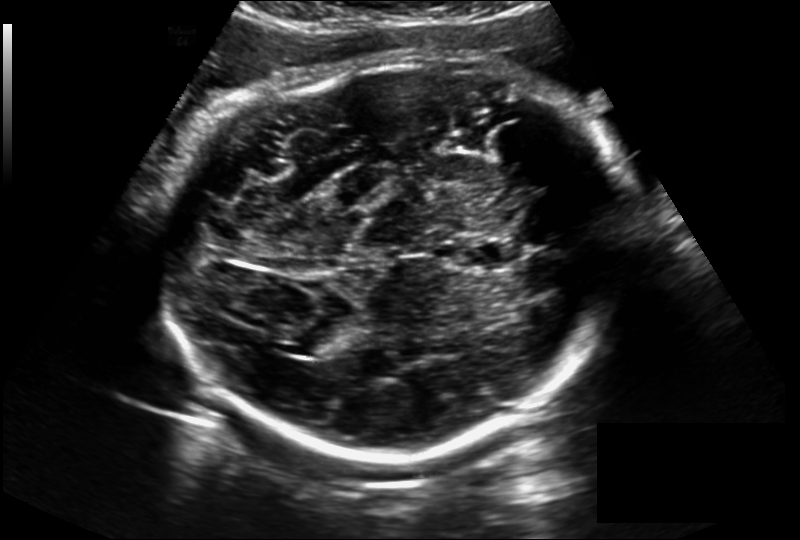
Fetal head ultrasound. Image width: 182.1 mm. Give [x1,y1,x2,y2] bounding boxes for each visible structure among: fetal head, CSP, LV.

Head: [166,55,632,459]